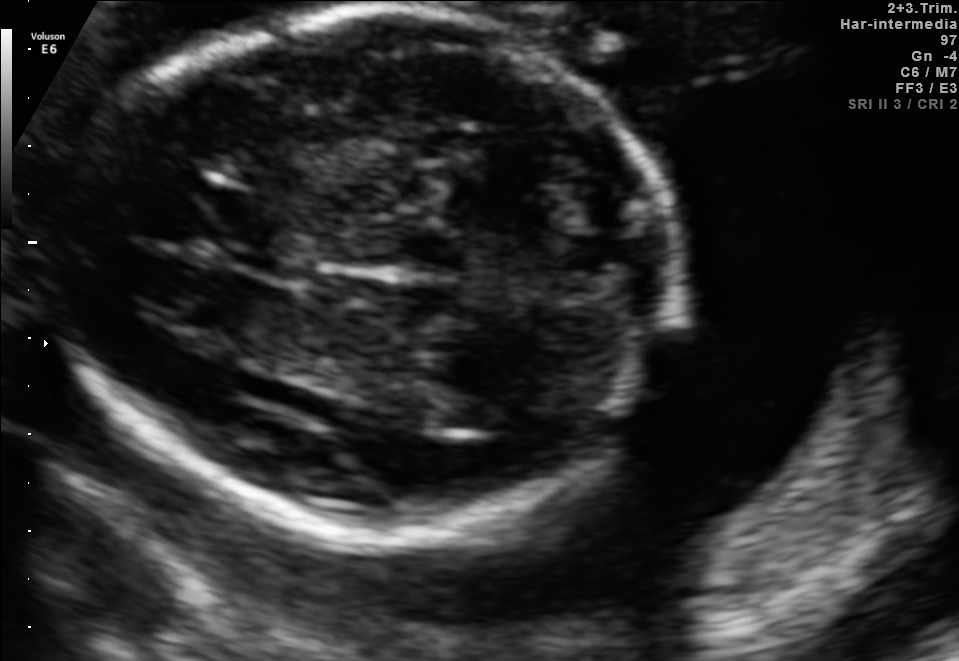
In this fetal brain, trans-thalamic plane, give the bounding box of the fetal head.

[41,11,704,520]